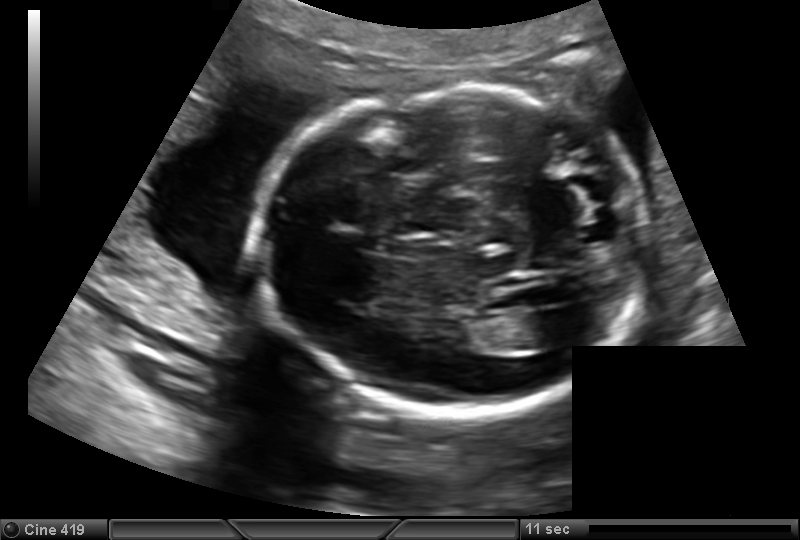
Fetal head ultrasound. Image width: 120.7 mm. Where is the fetal head?

Head bounding box: [257,87,647,414]